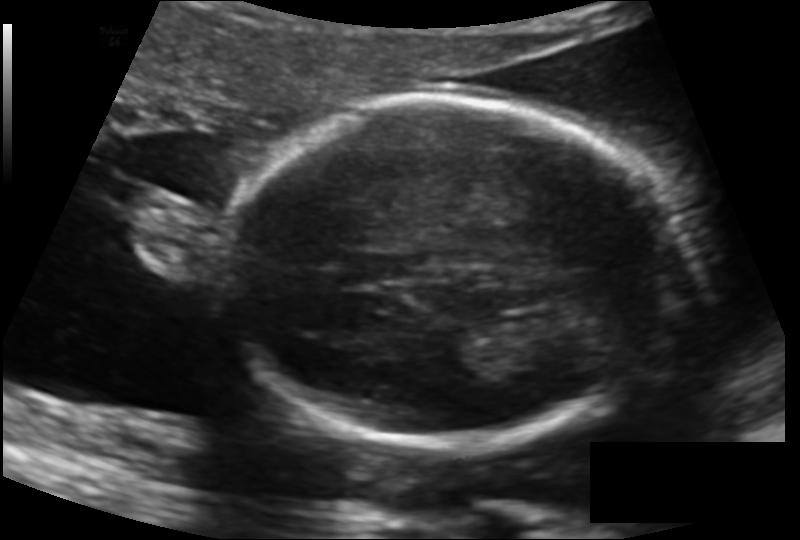
In this fetal head ultrasound, give bounding boxes for the head outline, cavum septum pellucidum (CSP), and lateral ventricle (LV), where visible. Image width: 111.0 mm.

Head: [228,95,679,449]